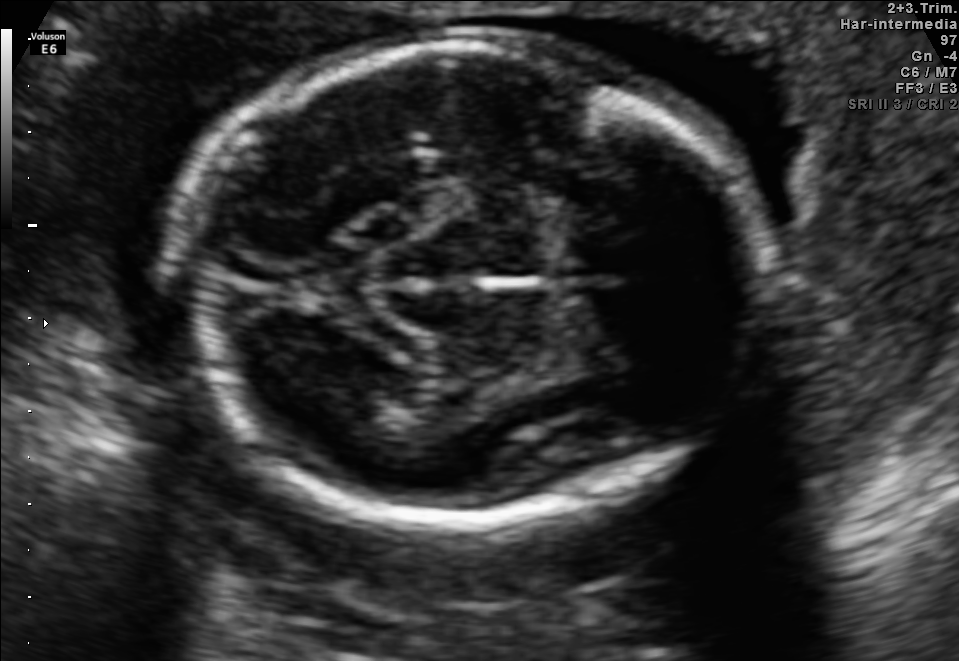
In this fetal brain, trans-thalamic plane, give bounding boxes for the head outline, cavum septum pellucidum (CSP), and lateral ventricle (LV), where visible.

Head: [184,35,759,524]